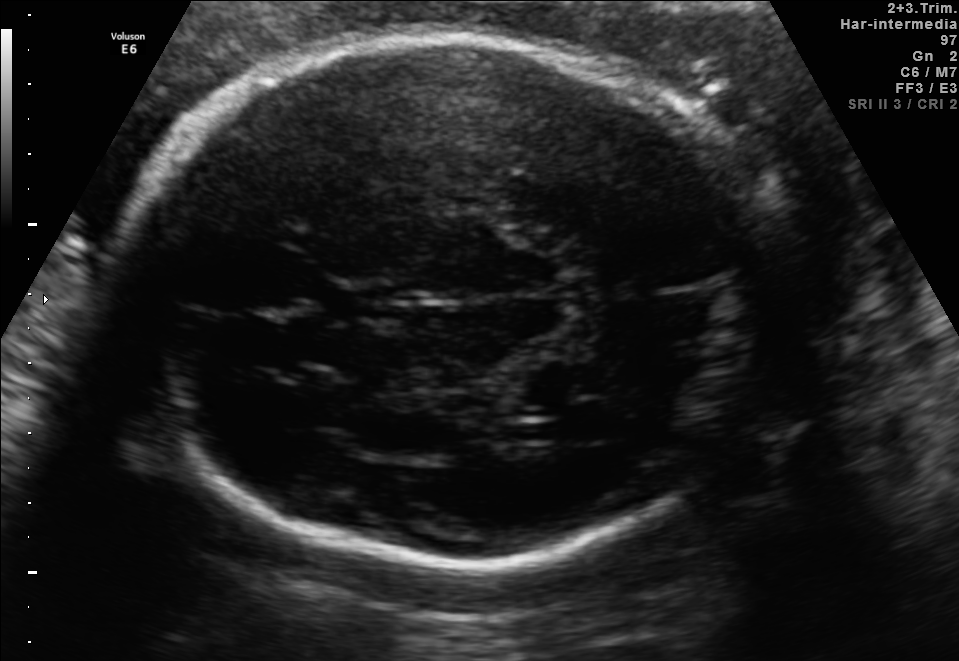
Fetal brain, trans-thalamic plane. Where is the fetal head?

Head bounding box: [114,38,779,563]